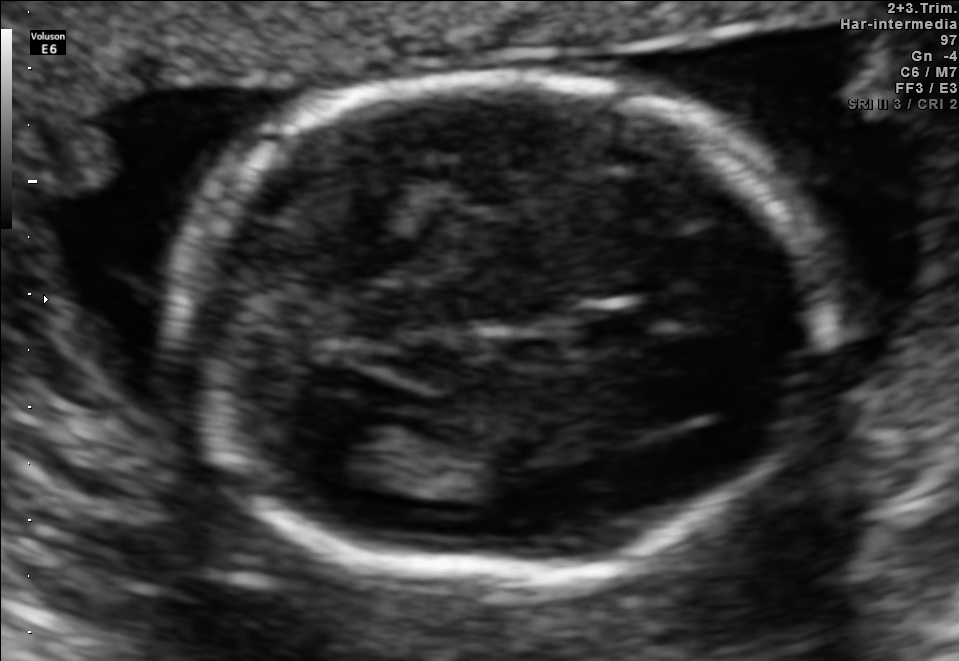
Fetal brain, trans-thalamic plane. Locate the fetal head.

Head: [171,74,838,577]